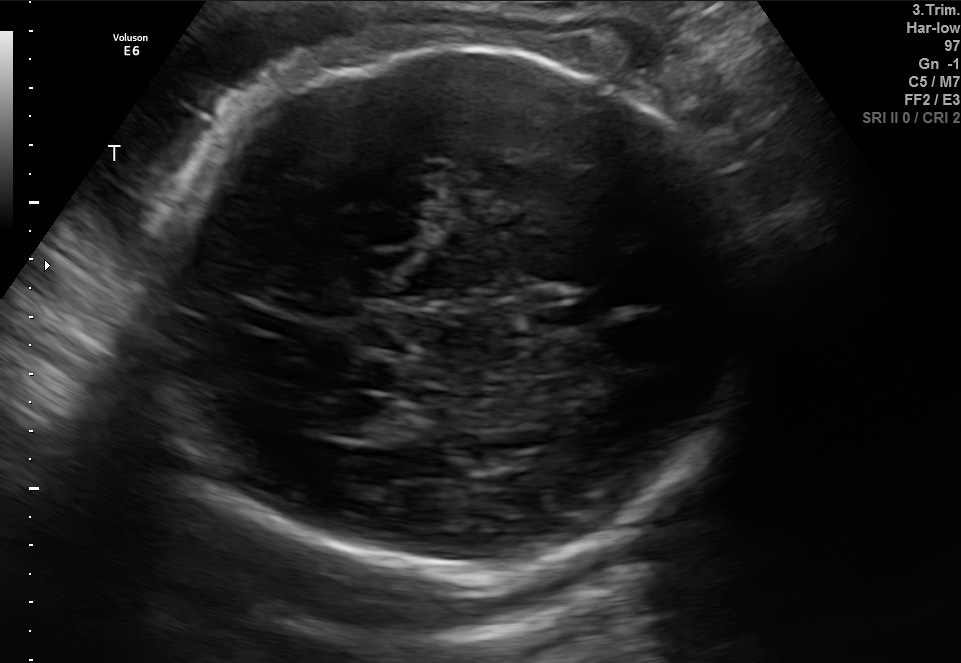
Fetal brain, trans-thalamic plane. Locate the fetal head.

Head: [168,43,751,594]